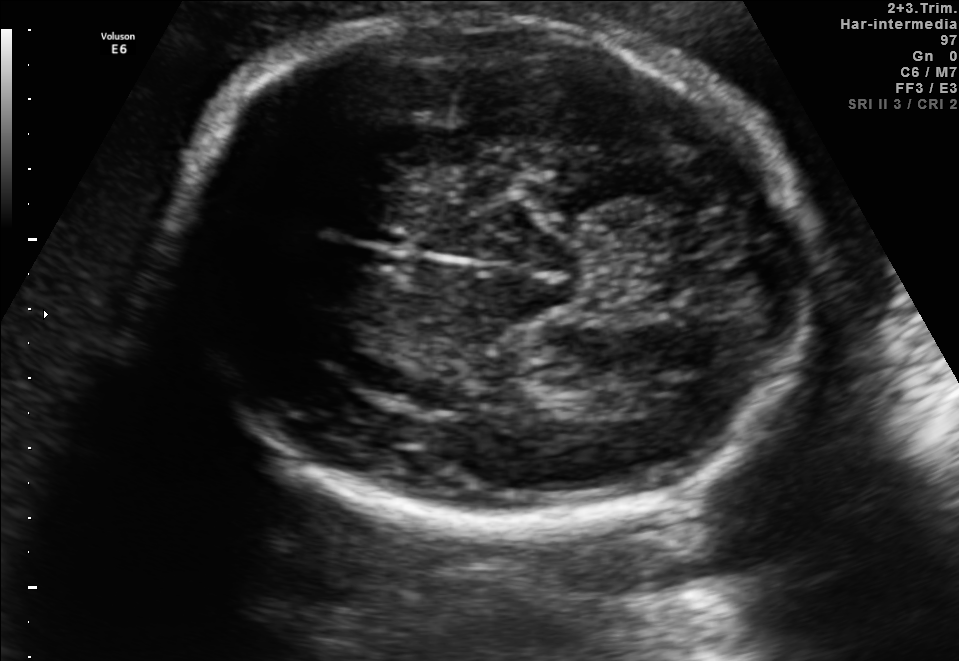
In this fetal brain, trans-thalamic plane, give bounding boxes for the head outline, cavum septum pellucidum (CSP), and lateral ventricle (LV), where visible.

Head: [170,15,809,524]